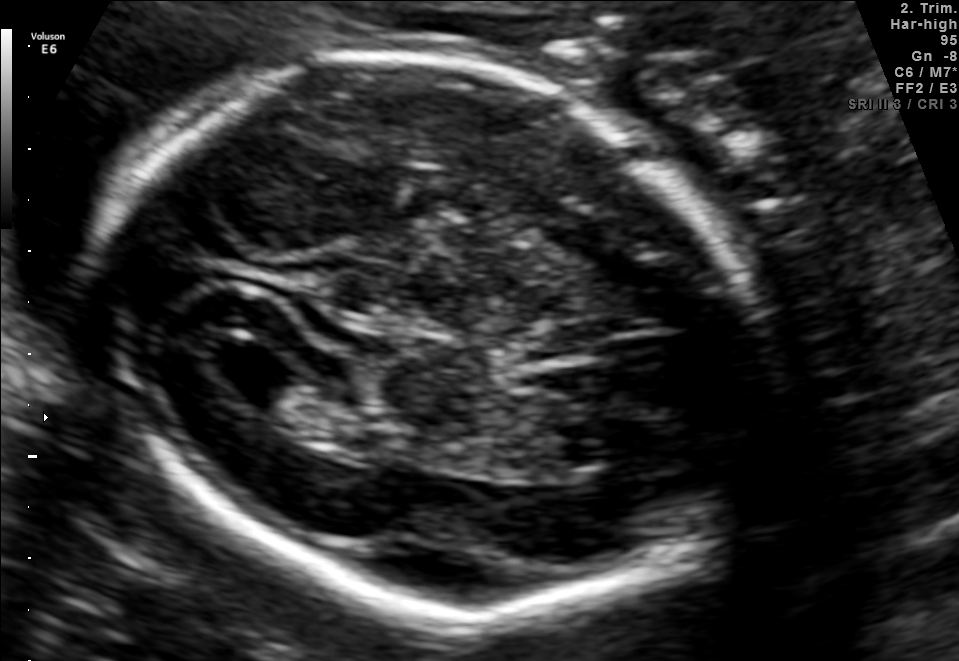
This is a 2D ultrasound frame. Does it show fetal abdomen, fetal brain, fetal femur, fetal thorax, maternal cervix, or other? If it's fetal brain and one of the three standard brain planes (trans-thalamic, trans-cerebellum, trans-ventricular), name which.

Fetal brain (trans-ventricular plane)